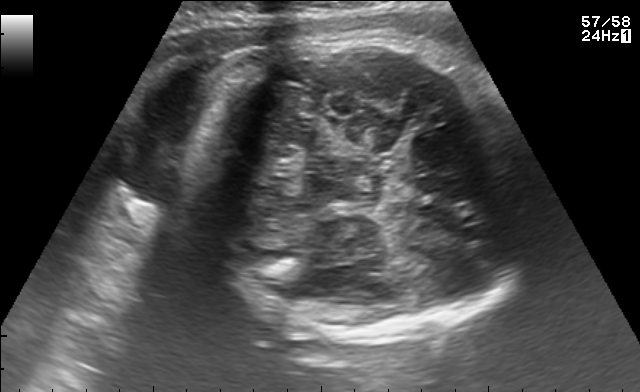
Fetal brain, trans-thalamic plane. Where is the fetal head?

Head bounding box: [186,36,531,334]